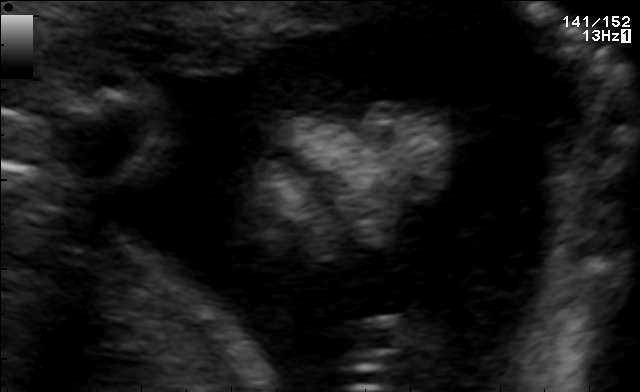
Classify this ultrasound image as one of these — fetal abdomen, fetal brain, fetal femur, fetal thorax, maternal cervix, or other. If it's fetal brain and one of the three standard brain planes (trans-thalamic, trans-cerebellum, trans-ventricular), name which.

Other